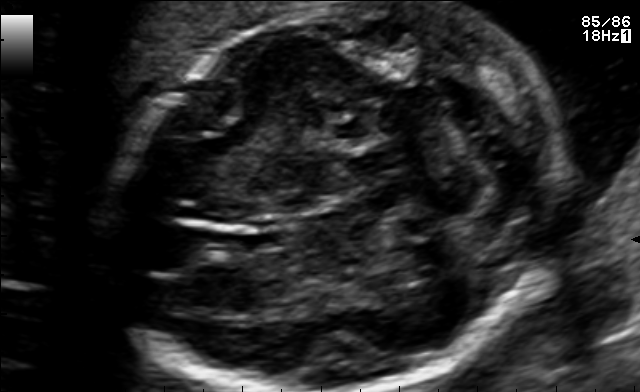
Fetal brain, trans-cerebellum plane. Locate the fetal head.

Head: [117,3,550,391]